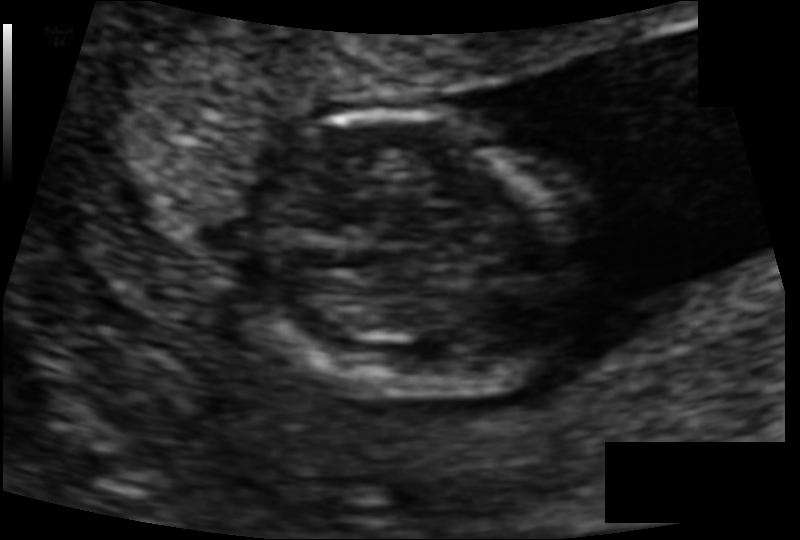
Measure the fetal head circumference shown in this ultrasound image. Image width: 62.1 mm.

Head circumference: 76.2 mm.